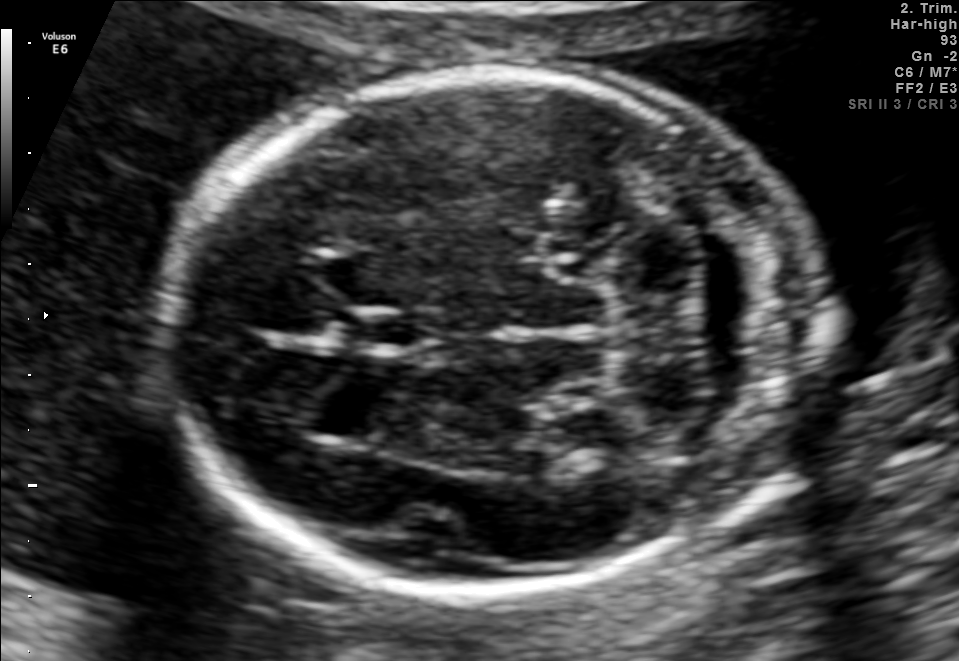
Fetal brain, trans-cerebellum plane. Where is the cavum septum pellucidum?

CSP bounding box: [342,311,429,350]